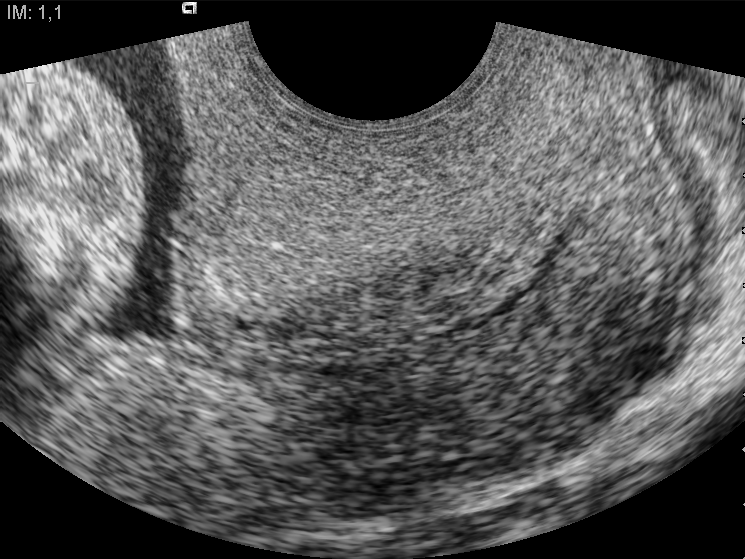
Classify this ultrasound image as one of these — fetal abdomen, fetal brain, fetal femur, fetal thorax, maternal cervix, or other. If it's fetal brain and one of the three standard brain planes (trans-thalamic, trans-cerebellum, trans-ventricular), name which.

Maternal cervix